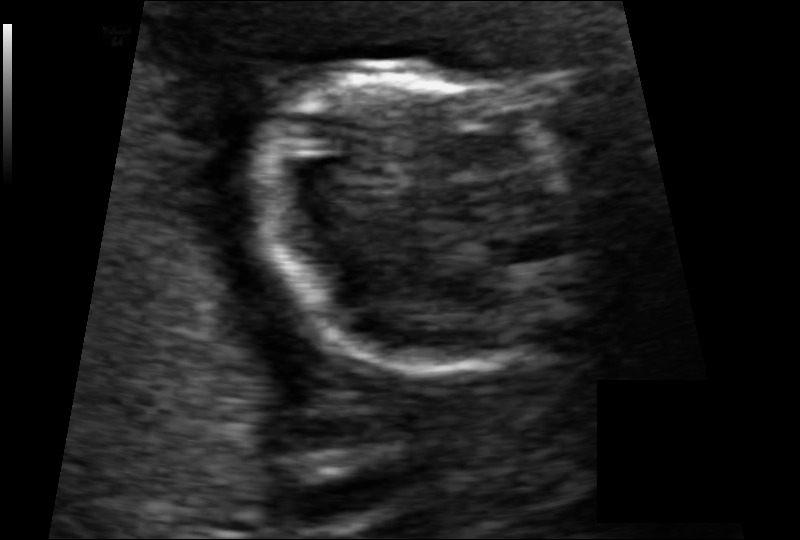
Estimate the fetal head circumference from this 2D ultrasound.

Head circumference: 80.7 mm (image width 62.3 mm).